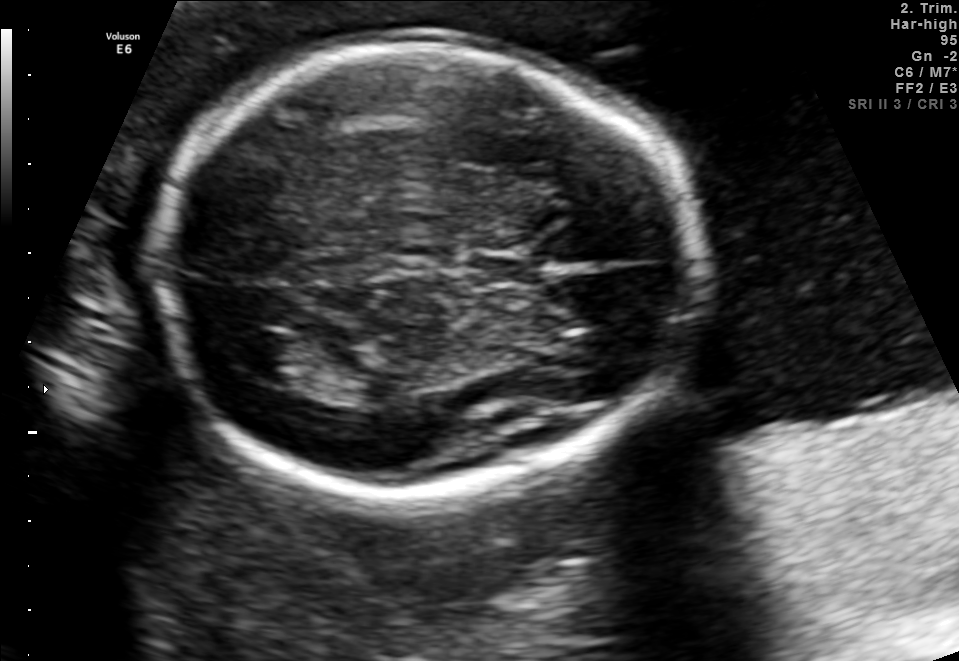
This is a 2D ultrasound frame. Does it show fetal abdomen, fetal brain, fetal femur, fetal thorax, maternal cervix, or other? If it's fetal brain and one of the three standard brain planes (trans-thalamic, trans-cerebellum, trans-ventricular), name which.

Fetal brain (trans-thalamic plane)